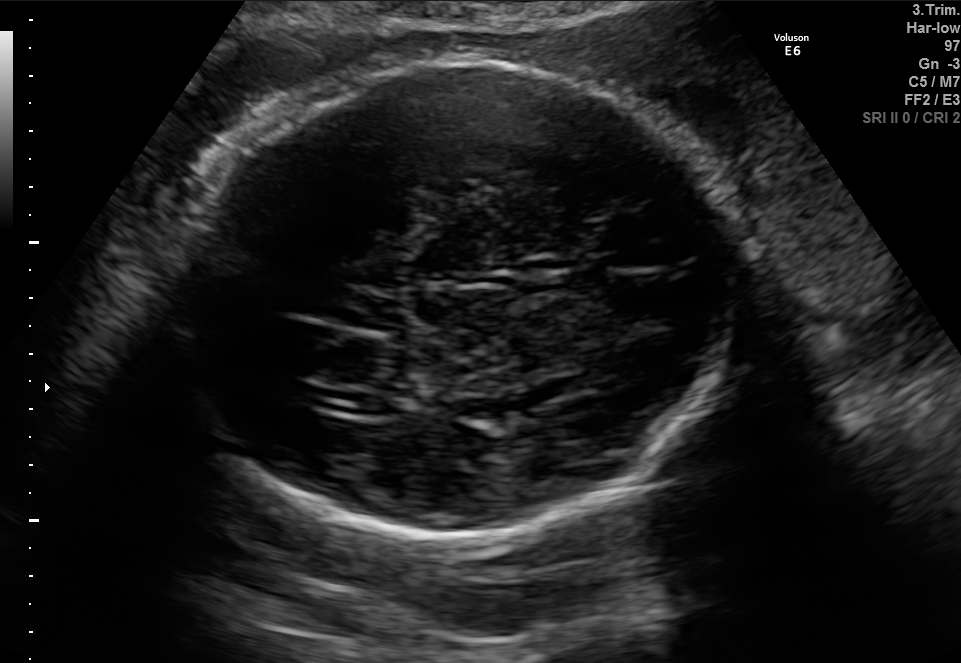
Fetal brain, trans-ventricular plane. Locate the fetal head and, if visible, the cavum septum pellucidum (CSP) and lateral ventricle (LV). Give bounding boxes as [x1,y1,x2,y2].

Head: [153,55,756,544]
CSP: [563,263,615,298]
Lateral ventricle: [347,392,392,419]